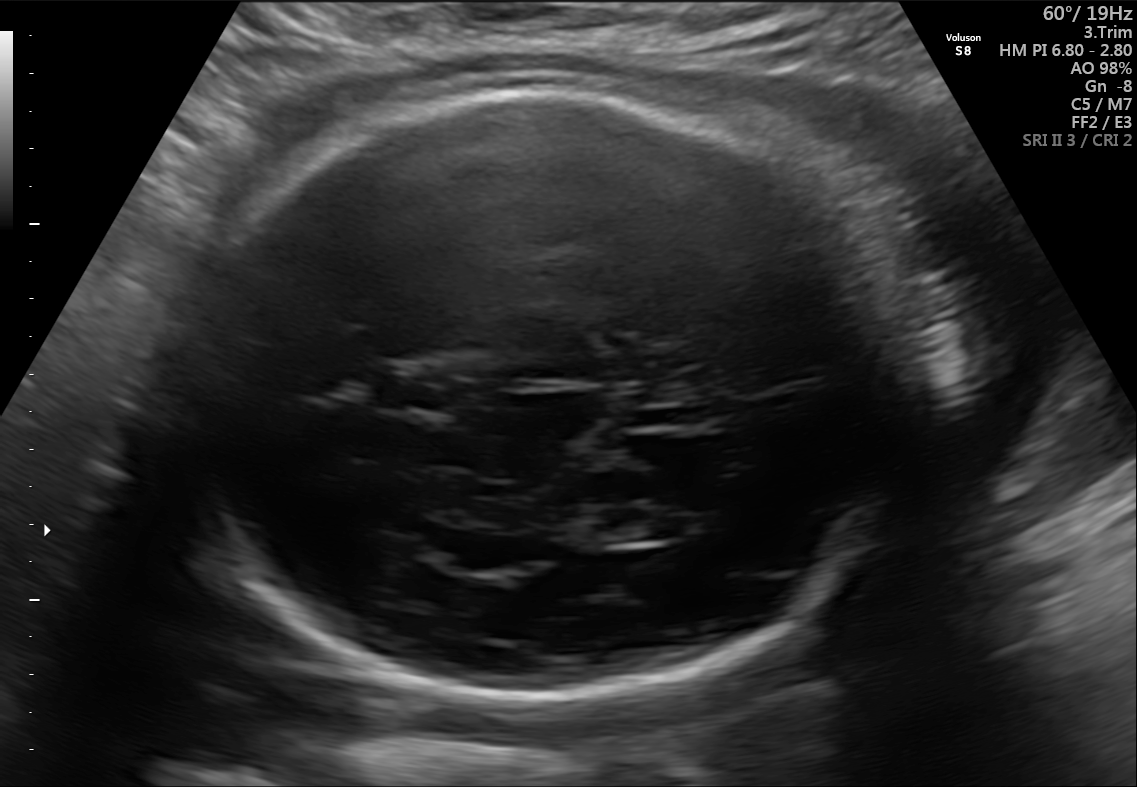
In this fetal brain, trans-thalamic plane, give bounding boxes for the head outline, cavum septum pellucidum (CSP), and lateral ventricle (LV), where visible.

Head: [165,81,906,692]
CSP: [377,370,450,410]
Lateral ventricle: [568,504,678,549]